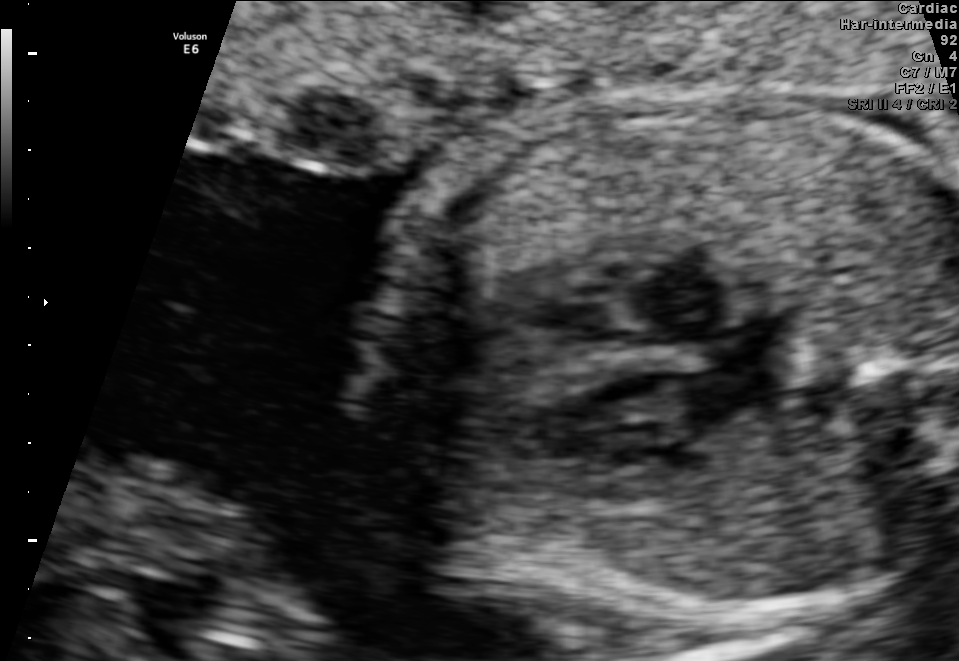
This is a 2D ultrasound frame. Does it show fetal abdomen, fetal brain, fetal femur, fetal thorax, maternal cervix, or other? If it's fetal brain and one of the three standard brain planes (trans-thalamic, trans-cerebellum, trans-ventricular), name which.

Fetal thorax